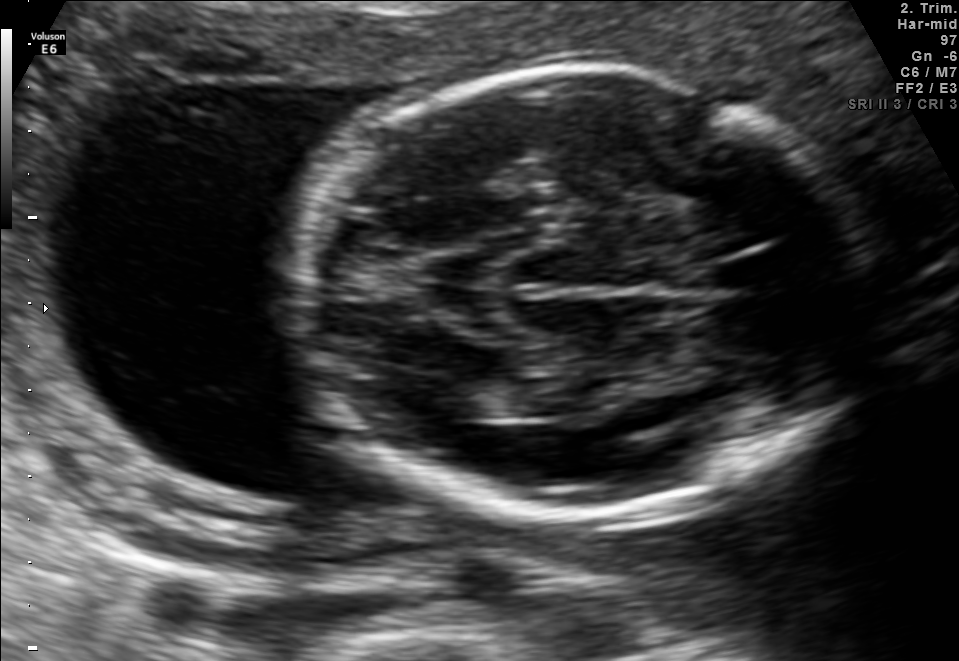
Fetal brain, trans-thalamic plane. Locate the lateral ventricle.

Lateral ventricle: [424,375,520,424]